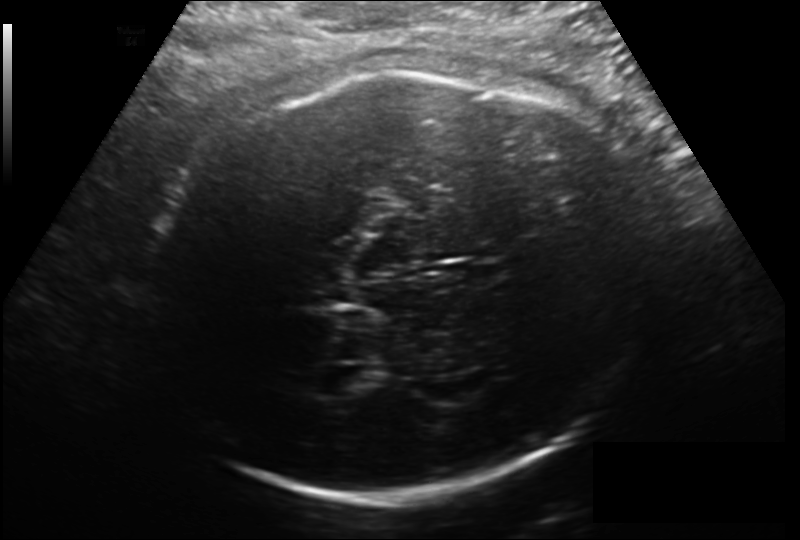
Fetal head ultrasound. Image width: 164.8 mm. Where is the lateral ventricle?

Lateral ventricle bounding box: [320,366,373,395]